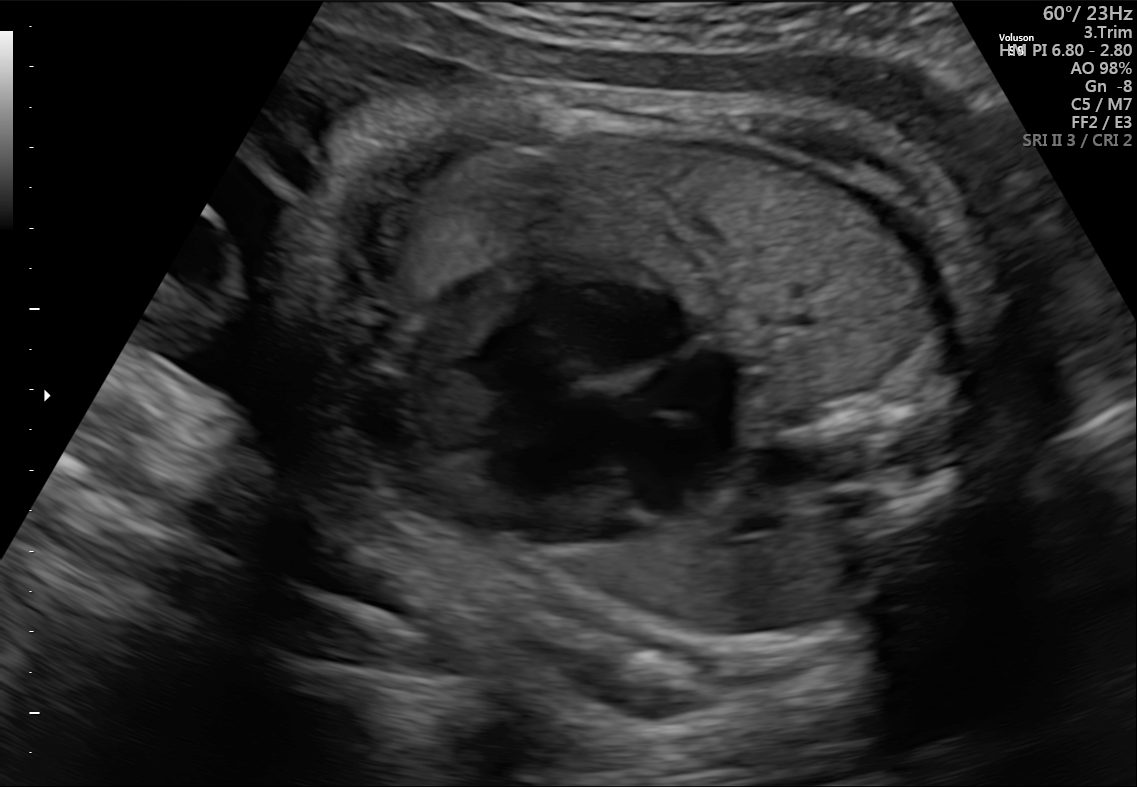
Which standard ultrasound plane is shown: fetal abdomen, fetal brain, fetal femur, fetal thorax, maternal cervix, or other? If it's fetal brain and one of the three standard brain planes (trans-thalamic, trans-cerebellum, trans-ventricular), name which.

Fetal thorax